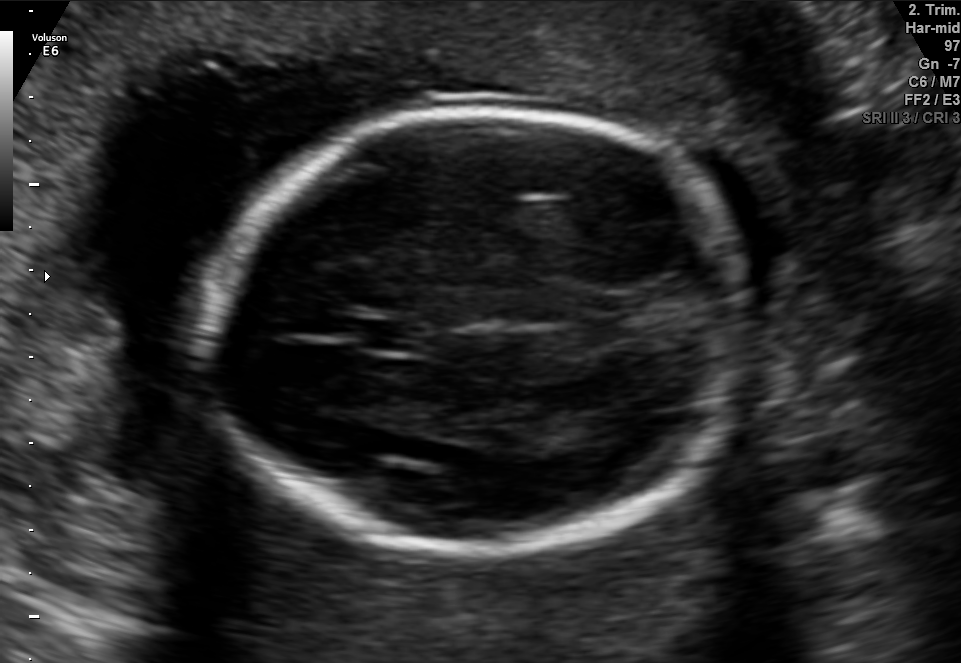
Which standard ultrasound plane is shown: fetal abdomen, fetal brain, fetal femur, fetal thorax, maternal cervix, or other? If it's fetal brain and one of the three standard brain planes (trans-thalamic, trans-cerebellum, trans-ventricular), name which.

Fetal brain (trans-thalamic plane)